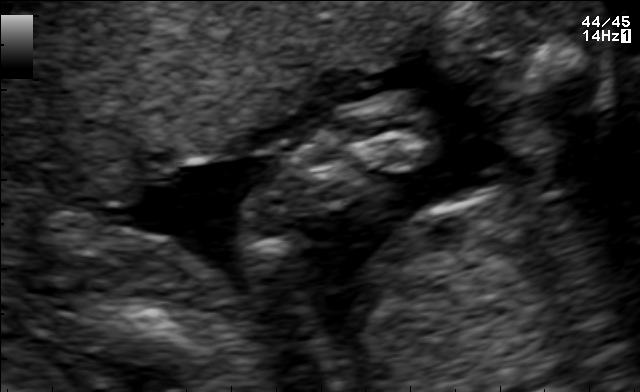
Which standard ultrasound plane is shown: fetal abdomen, fetal brain, fetal femur, fetal thorax, maternal cervix, or other? If it's fetal brain and one of the three standard brain planes (trans-thalamic, trans-cerebellum, trans-ventricular), name which.

Other